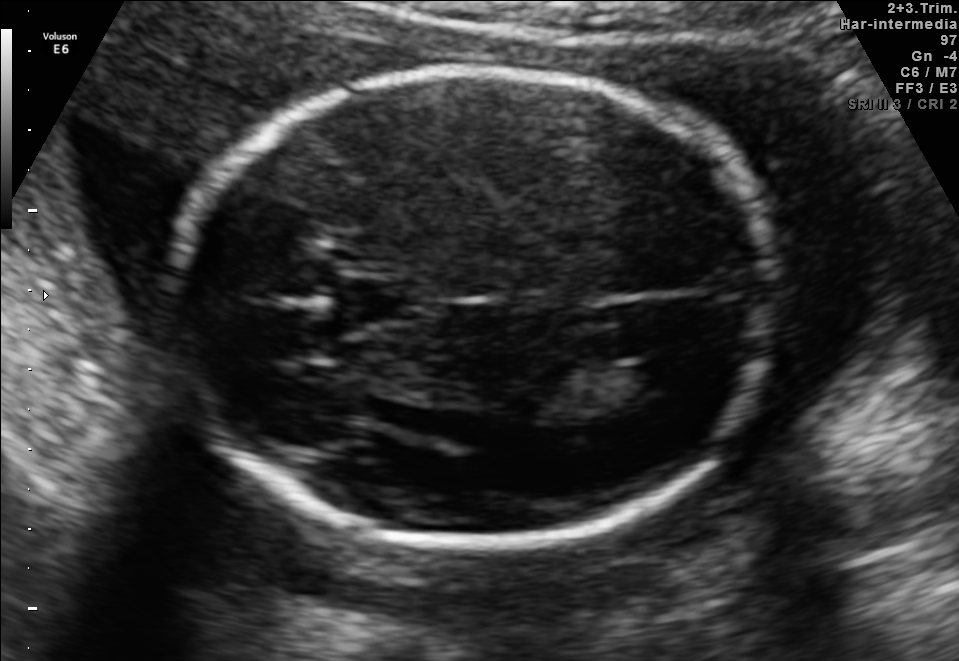
Fetal brain, trans-ventricular plane. Locate the cavum septum pellucidum.

CSP: [325,280,417,322]